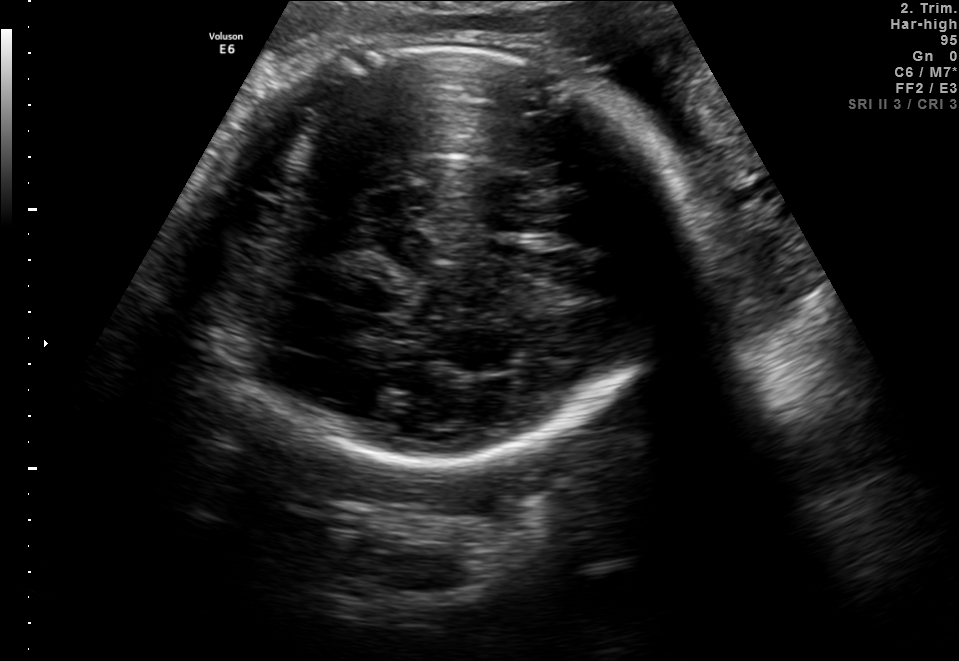
Classify this ultrasound image as one of these — fetal abdomen, fetal brain, fetal femur, fetal thorax, maternal cervix, or other. If it's fetal brain and one of the three standard brain planes (trans-thalamic, trans-cerebellum, trans-ventricular), name which.

Fetal brain (trans-thalamic plane)